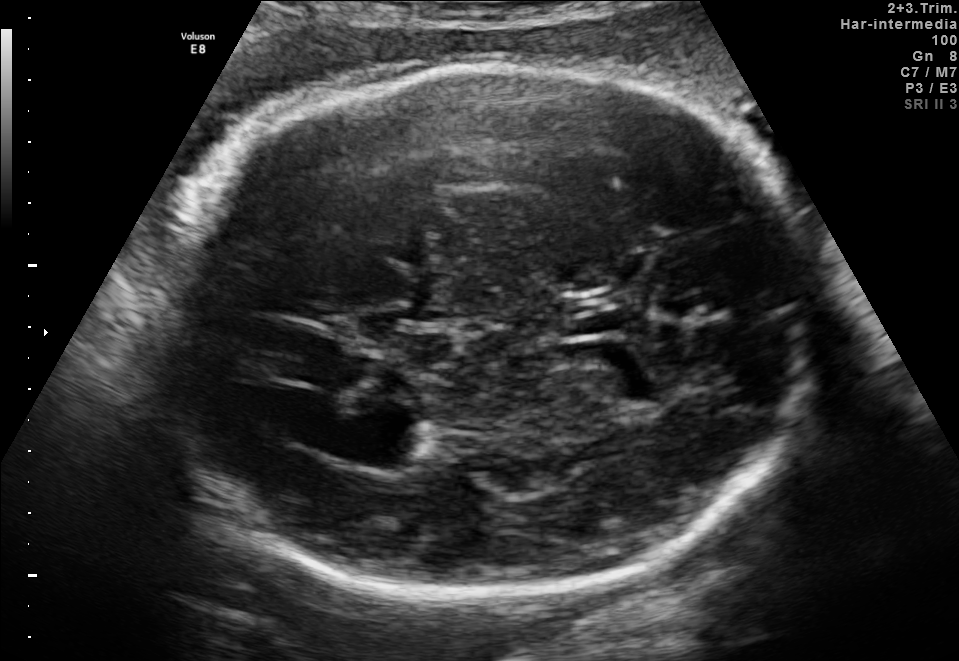
Which standard ultrasound plane is shown: fetal abdomen, fetal brain, fetal femur, fetal thorax, maternal cervix, or other? If it's fetal brain and one of the three standard brain planes (trans-thalamic, trans-cerebellum, trans-ventricular), name which.

Fetal brain (trans-thalamic plane)